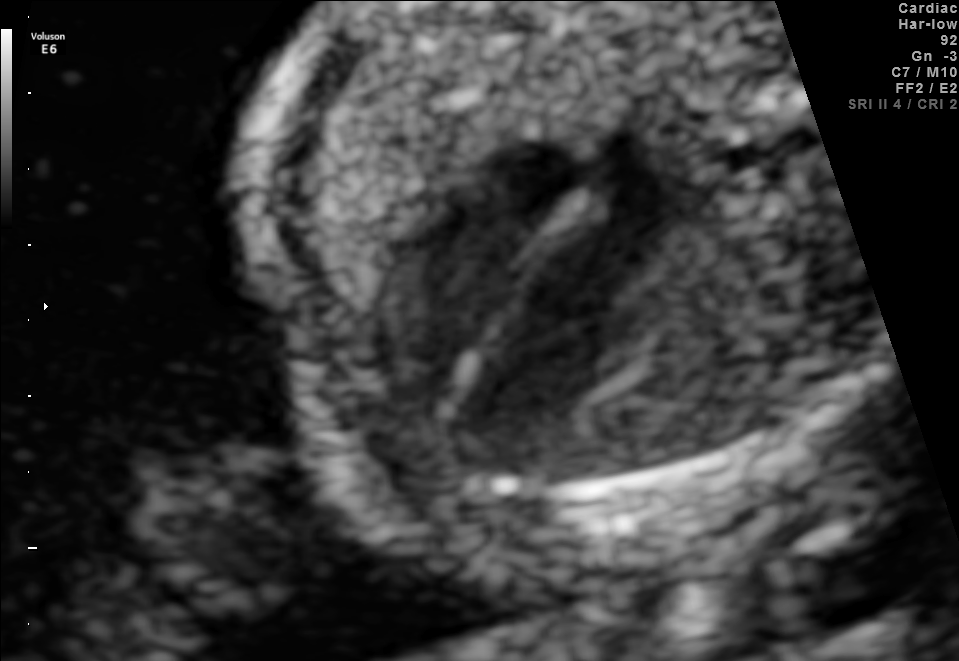
Identify the standard plane in this ultrasound image: fetal abdomen, fetal brain, fetal femur, fetal thorax, maternal cervix, or other. If it's fetal brain and one of the three standard brain planes (trans-thalamic, trans-cerebellum, trans-ventricular), name which.

Fetal thorax